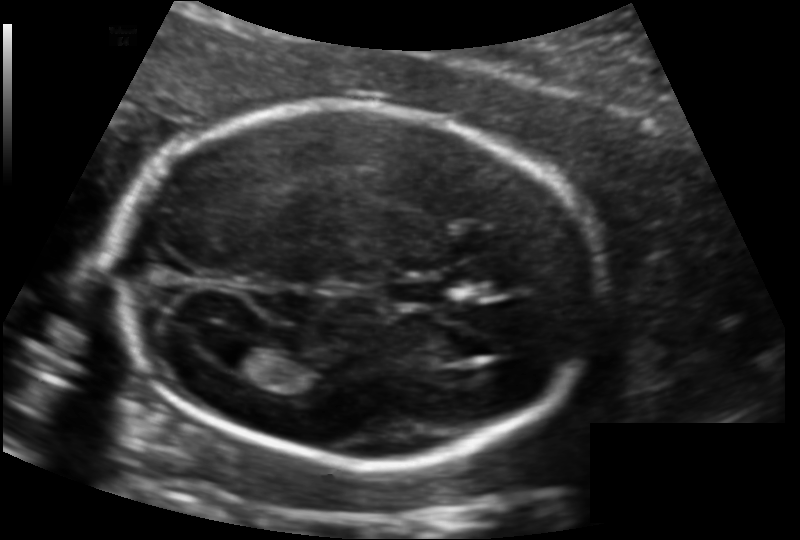
In this fetal head ultrasound, give the bounding box of the lateral ventricle. Image width: 107.1 mm.

[214,338,280,382]